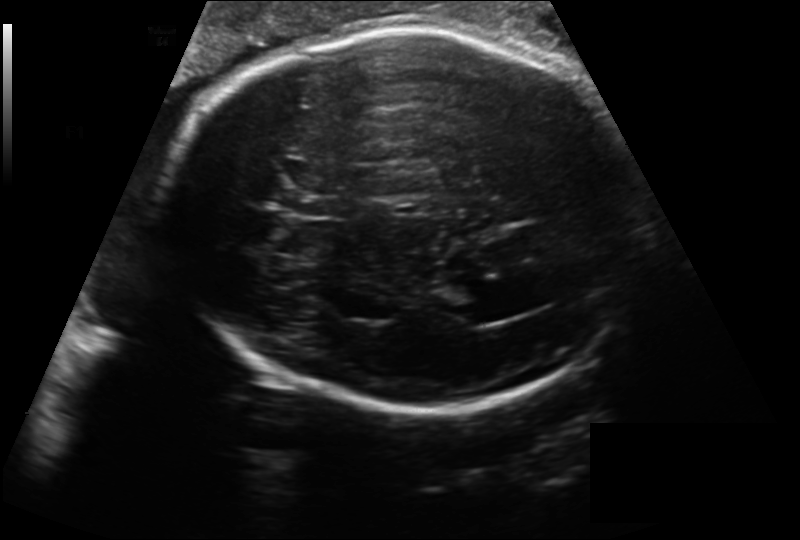
In this fetal head ultrasound, give the bounding box of the cavum septum pellucidum. Image width: 174.3 mm.

[302,196,343,219]